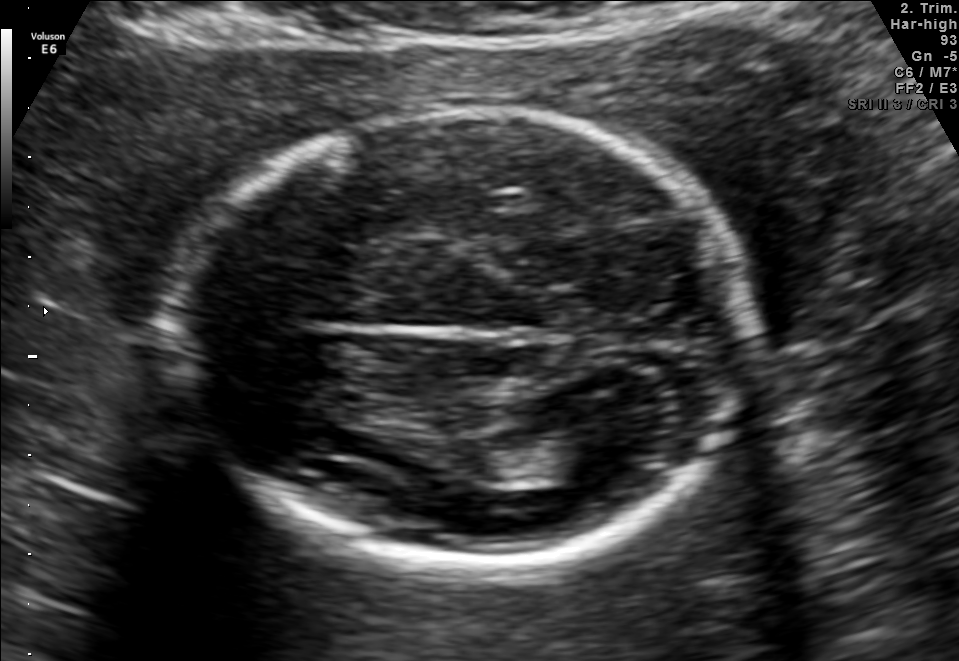
Fetal brain, trans-thalamic plane. Locate the lateral ventricle.

Lateral ventricle: [520,427,635,489]